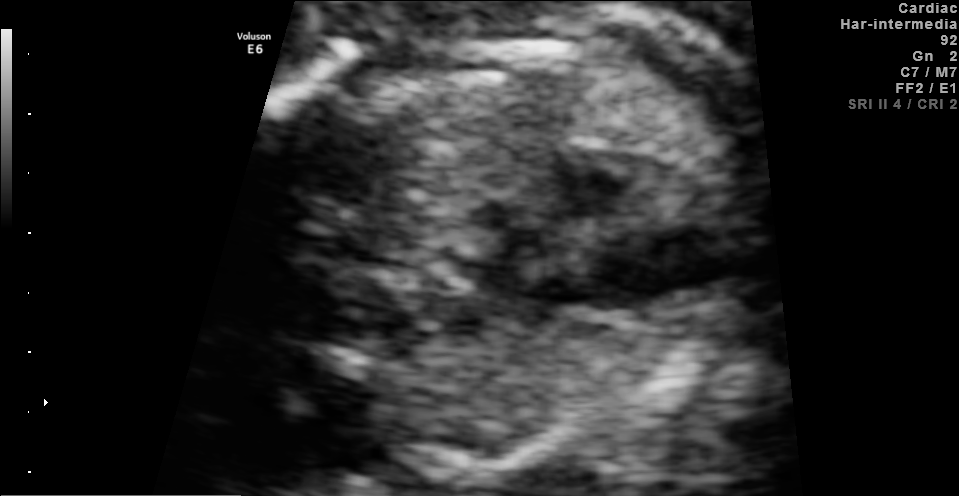
This is a 2D ultrasound frame. Does it show fetal abdomen, fetal brain, fetal femur, fetal thorax, maternal cervix, or other? If it's fetal brain and one of the three standard brain planes (trans-thalamic, trans-cerebellum, trans-ventricular), name which.

Other